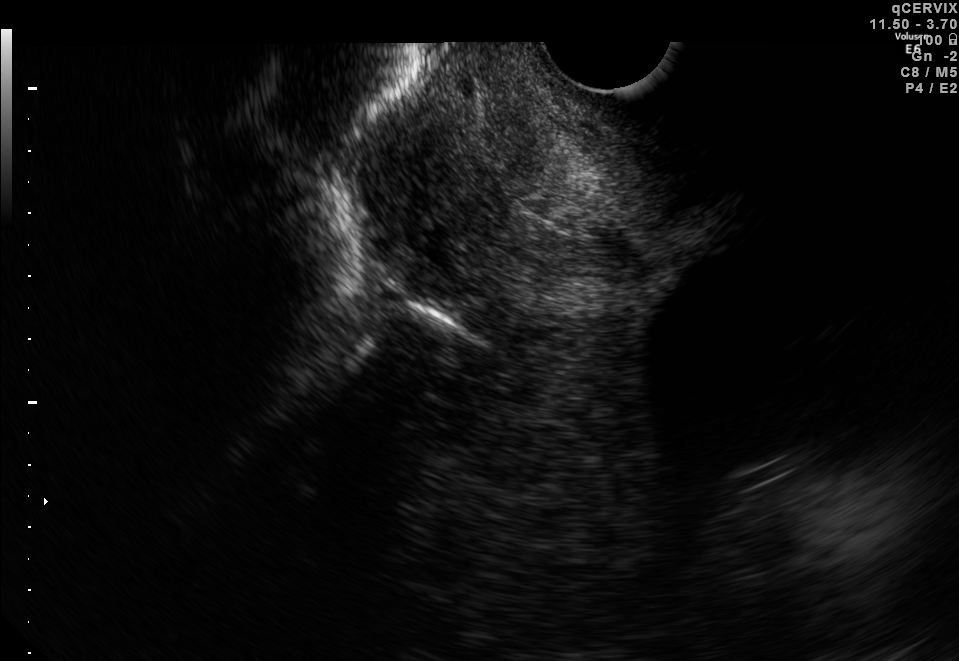
This is a 2D ultrasound frame. Does it show fetal abdomen, fetal brain, fetal femur, fetal thorax, maternal cervix, or other? If it's fetal brain and one of the three standard brain planes (trans-thalamic, trans-cerebellum, trans-ventricular), name which.

Maternal cervix